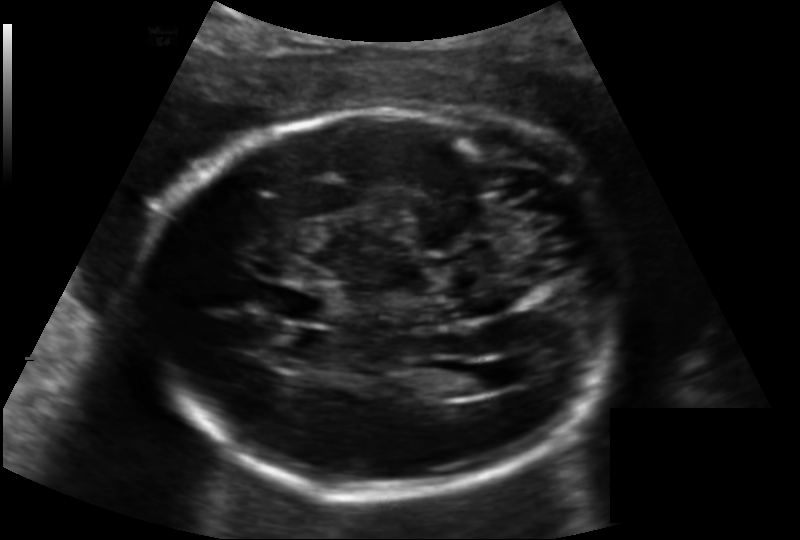
Fetal head ultrasound. Image width: 126.5 mm. Where is the fetal head?

Head bounding box: [143,109,624,493]